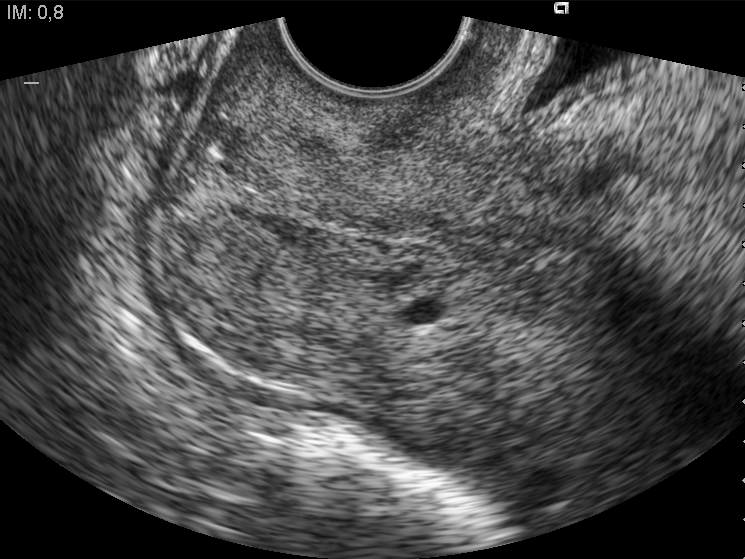
Classify this ultrasound image as one of these — fetal abdomen, fetal brain, fetal femur, fetal thorax, maternal cervix, or other. If it's fetal brain and one of the three standard brain planes (trans-thalamic, trans-cerebellum, trans-ventricular), name which.

Maternal cervix